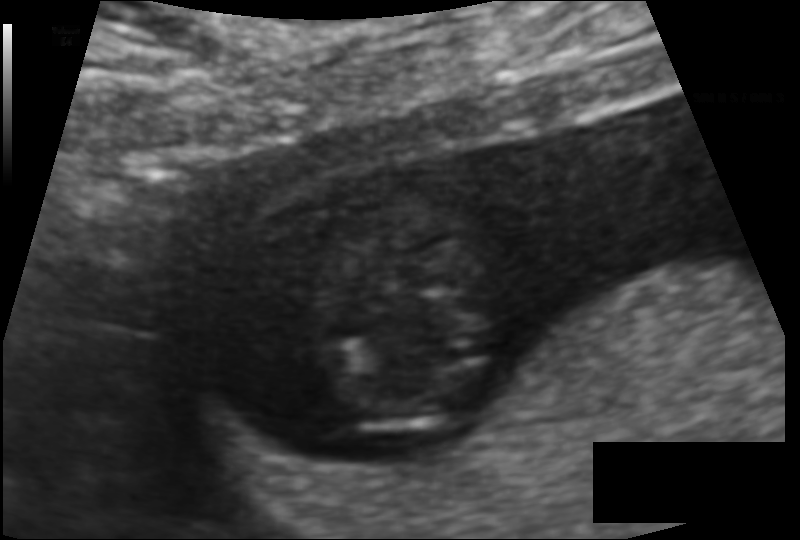
In this fetal head ultrasound, give the bounding box of the fetal head. Image width: 75.5 mm.

[308,199,504,435]